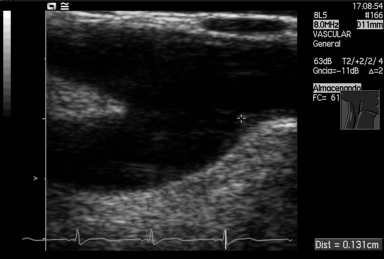
This is a 2D ultrasound frame. Does it show fetal abdomen, fetal brain, fetal femur, fetal thorax, maternal cervix, or other? If it's fetal brain and one of the three standard brain planes (trans-thalamic, trans-cerebellum, trans-ventricular), name which.

Other